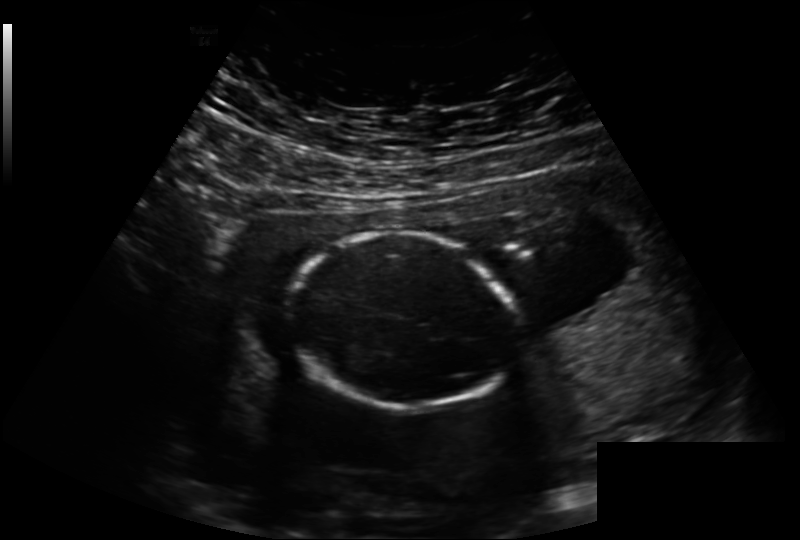
In this fetal head ultrasound, give the bounding box of the fetal head. Image width: 177.0 mm.

[290,232,518,409]